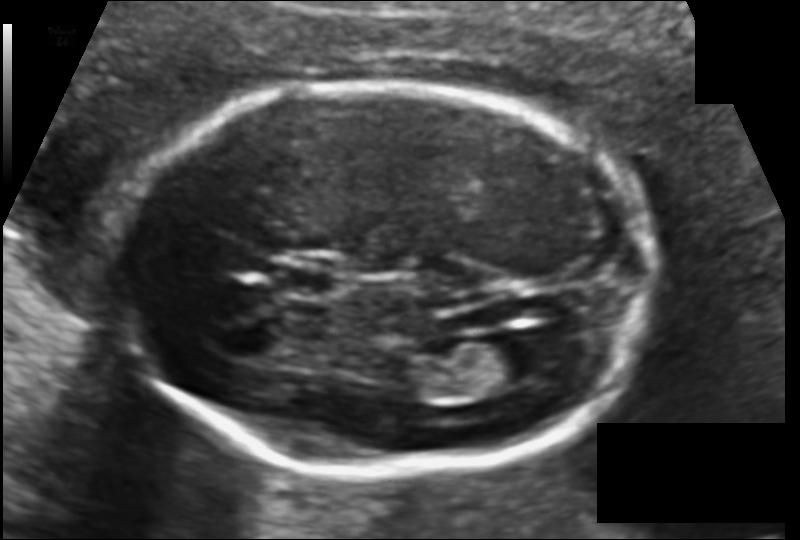
In this fetal head ultrasound, give bounding boxes for the head outline, cavum septum pellucidum (CSP), and lateral ventricle (LV), where visible. Image width: 90.6 mm.

Head: [122,84,657,474]
CSP: [281,265,337,300]
Lateral ventricle: [476,330,562,389]